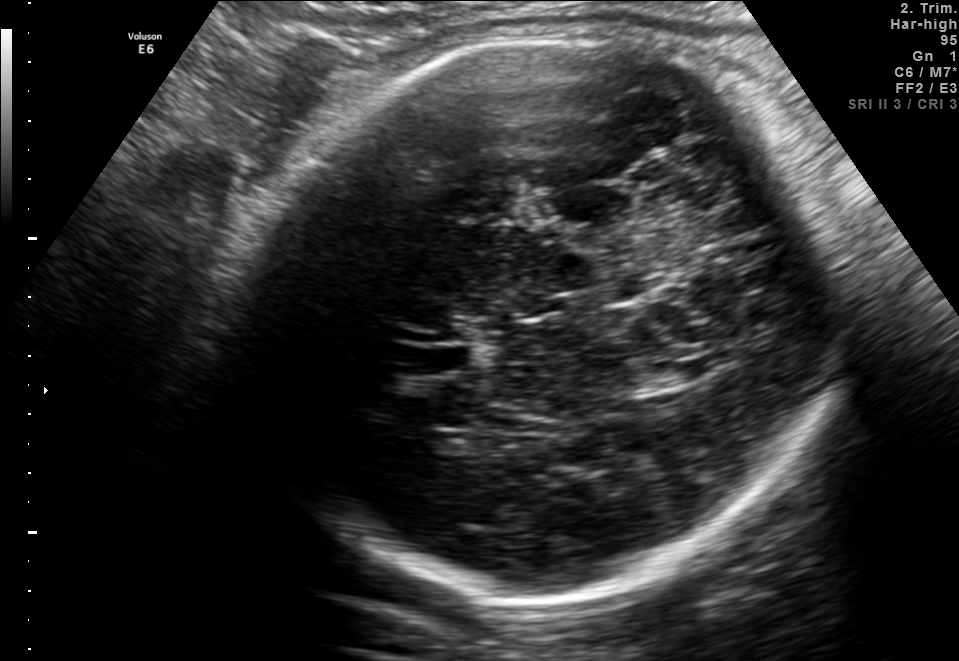
In this fetal brain, trans-thalamic plane, give the bounding box of the lateral ventricle.

[637,360,697,394]